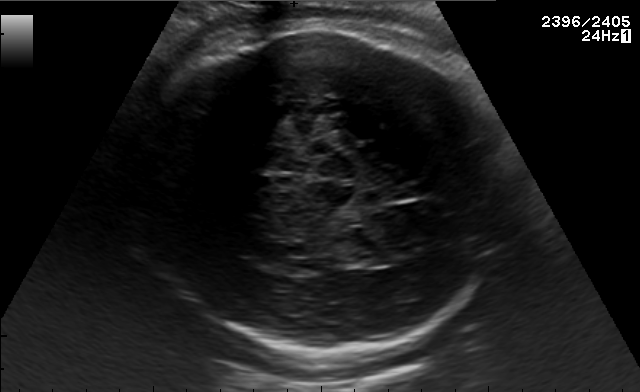
Fetal brain, trans-thalamic plane. Give [x1,y1,x2,y2] bounding boxes for each visible structure among: fetal head, CSP, LV.

Head: [139,27,506,353]